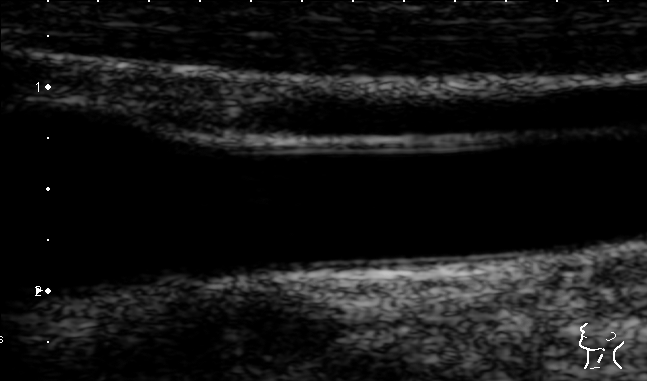
Identify the standard plane in this ultrasound image: fetal abdomen, fetal brain, fetal femur, fetal thorax, maternal cervix, or other. If it's fetal brain and one of the three standard brain planes (trans-thalamic, trans-cerebellum, trans-ventricular), name which.

Other